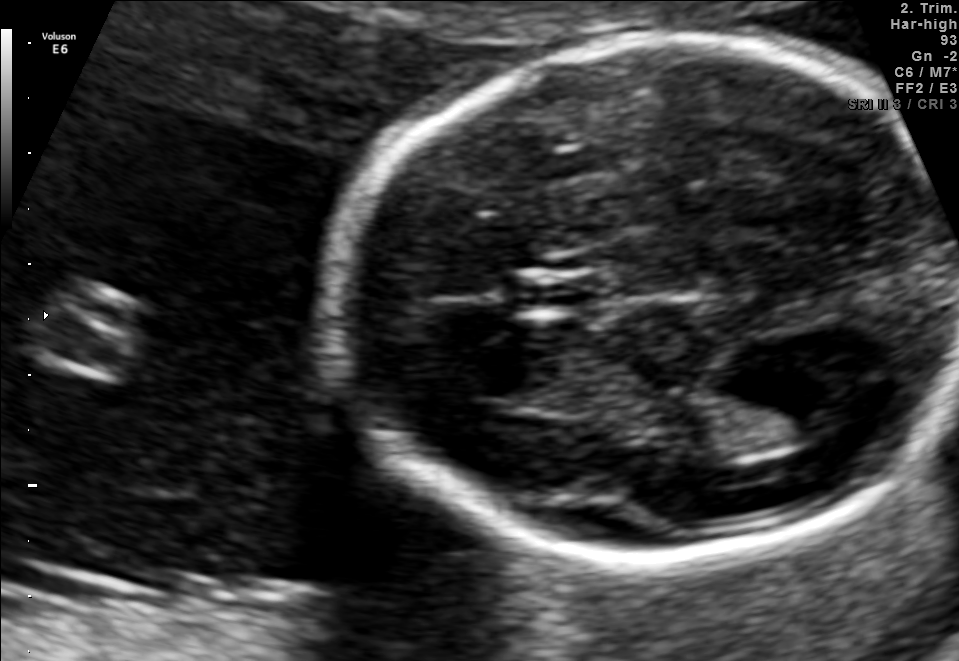
Fetal brain, trans-thalamic plane. Where is the cavum septum pellucidum?

CSP bounding box: [512,273,602,311]